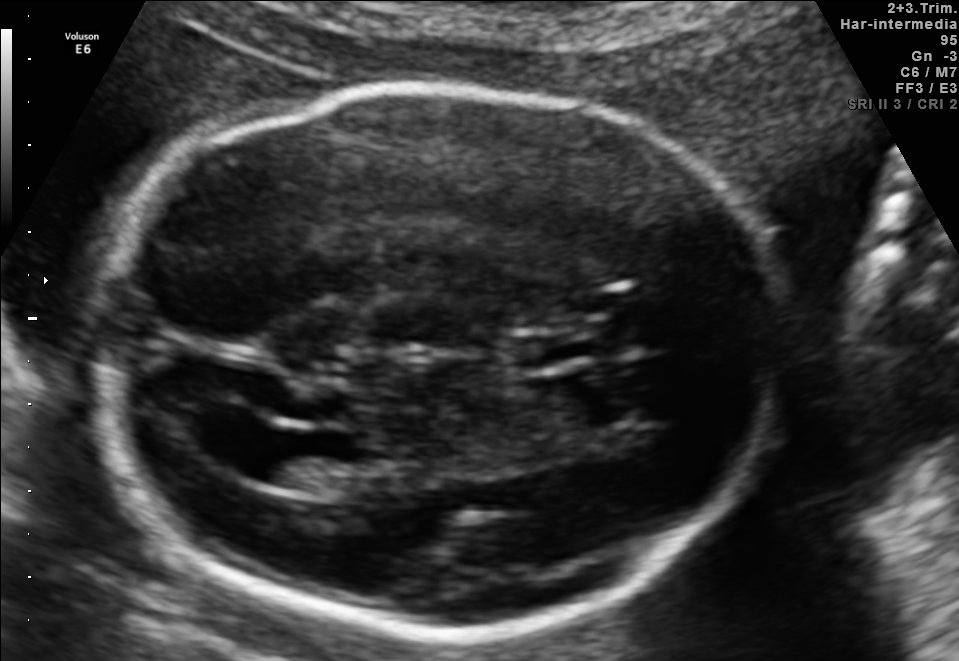
Fetal brain, trans-ventricular plane. Give [x1,y1,x2,y2] bounding boxes for each visible structure among: fetal head, CSP, LV.

Head: [78,77,803,644]
CSP: [499,323,626,375]
Lateral ventricle: [198,405,307,491]